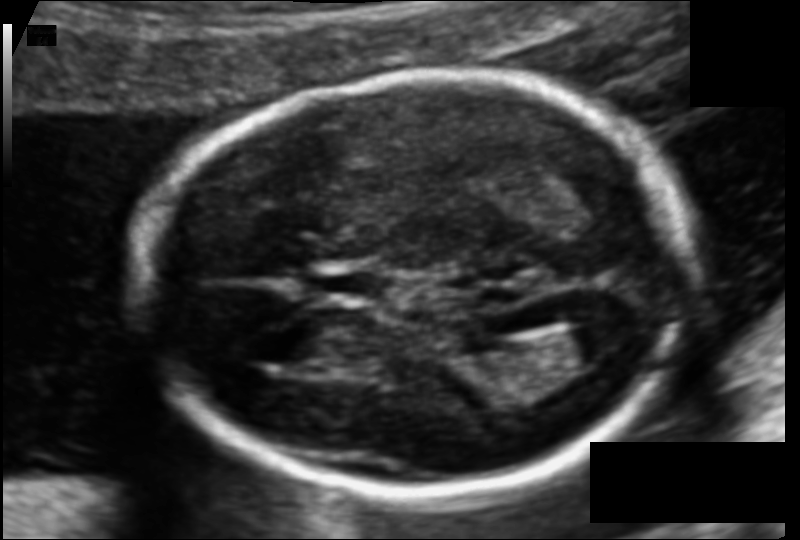
Estimate the fetal head circumference from this 2D ultrasound. Image width: 83.7 mm.

Head circumference: 165.7 mm.